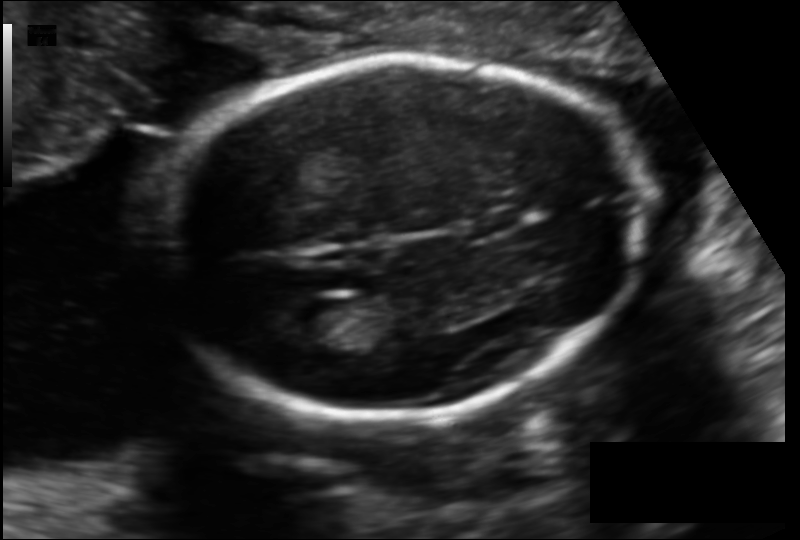
Fetal head ultrasound. Image width: 102.8 mm. Locate the cavum septum pellucidum.

CSP: [460,201,527,244]